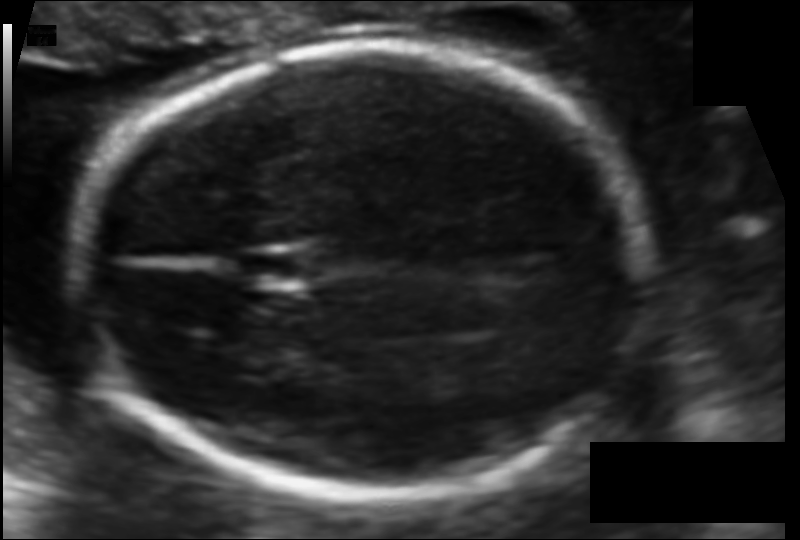
Fetal head ultrasound. Image width: 84.8 mm. Locate the fetal head.

Head: [81,47,644,500]